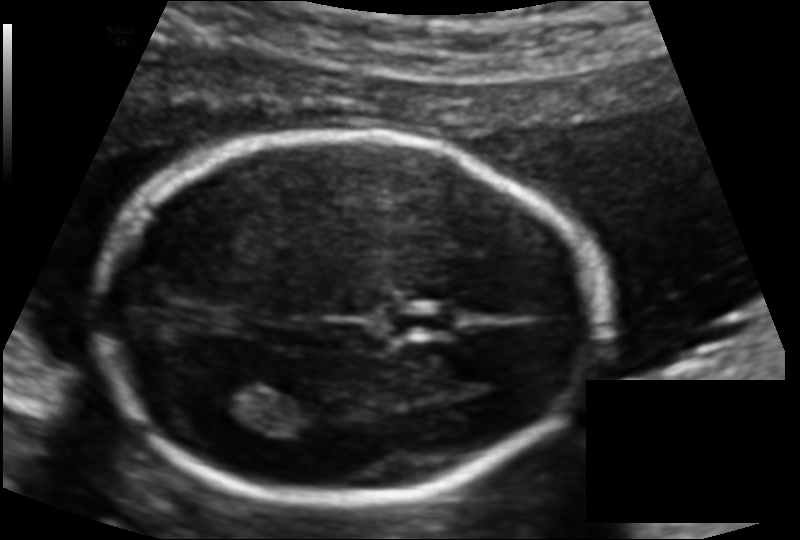
In this fetal head ultrasound, give the bounding box of the fetal head. Image width: 91.6 mm.

[101,135,602,500]